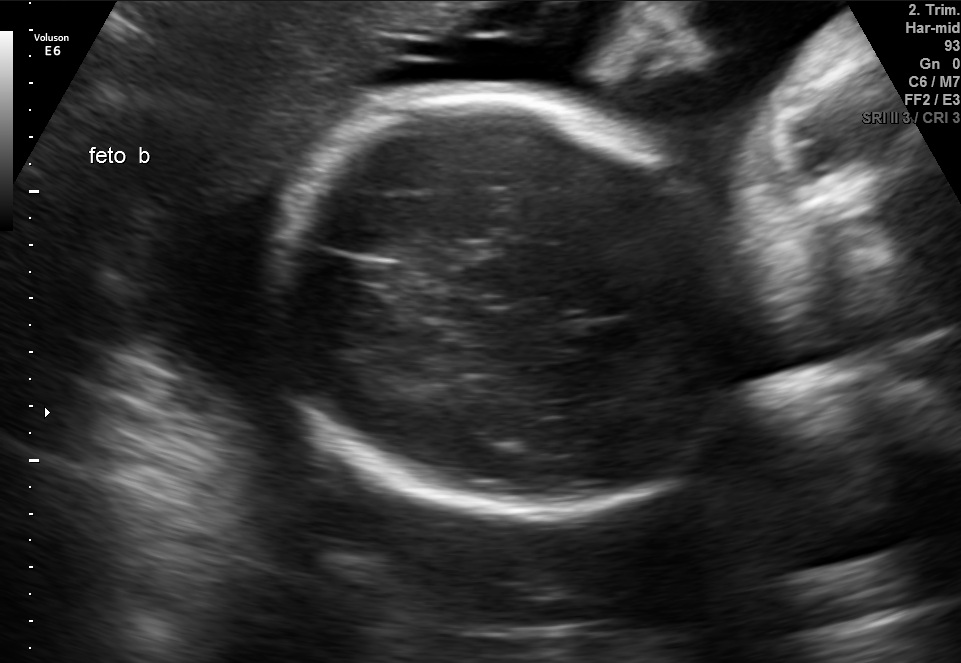
Identify the standard plane in this ultrasound image: fetal abdomen, fetal brain, fetal femur, fetal thorax, maternal cervix, or other. If it's fetal brain and one of the three standard brain planes (trans-thalamic, trans-cerebellum, trans-ventricular), name which.

Fetal brain (trans-thalamic plane)